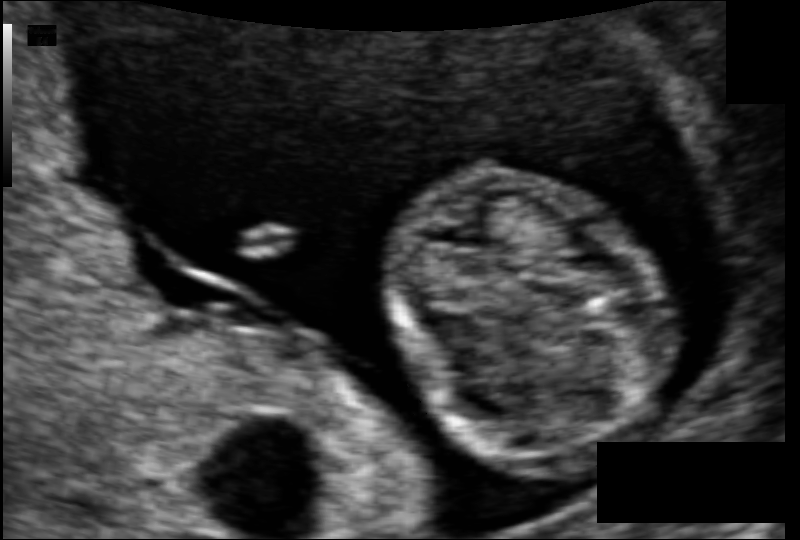
Estimate the fetal head circumference from this 2D ultrasound. Image width: 59.6 mm.

Head circumference: 70.5 mm.